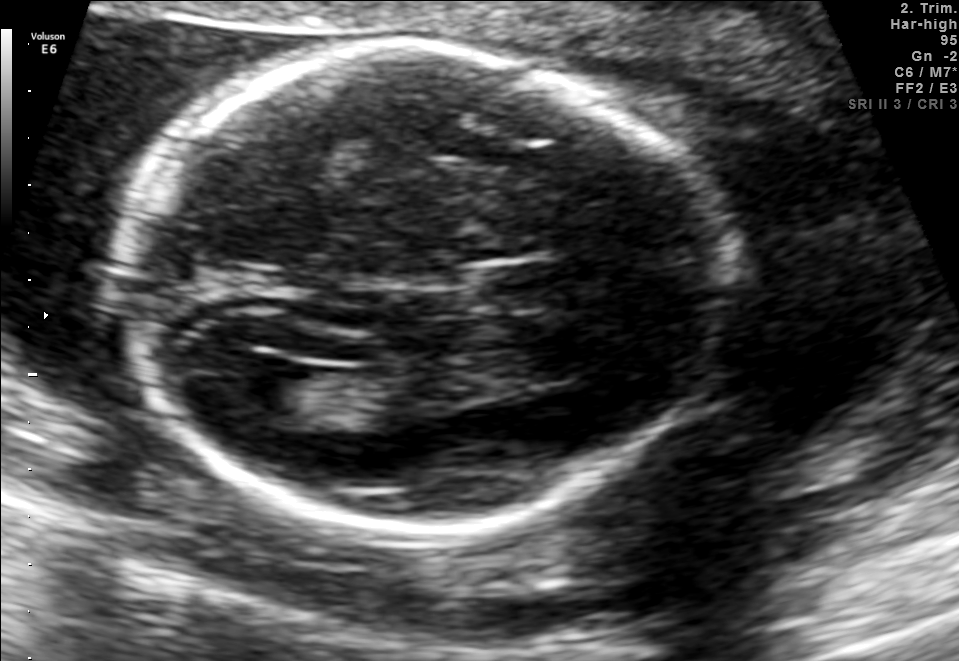
Fetal brain, trans-ventricular plane. Locate the lateral ventricle.

Lateral ventricle: [221,359,313,418]